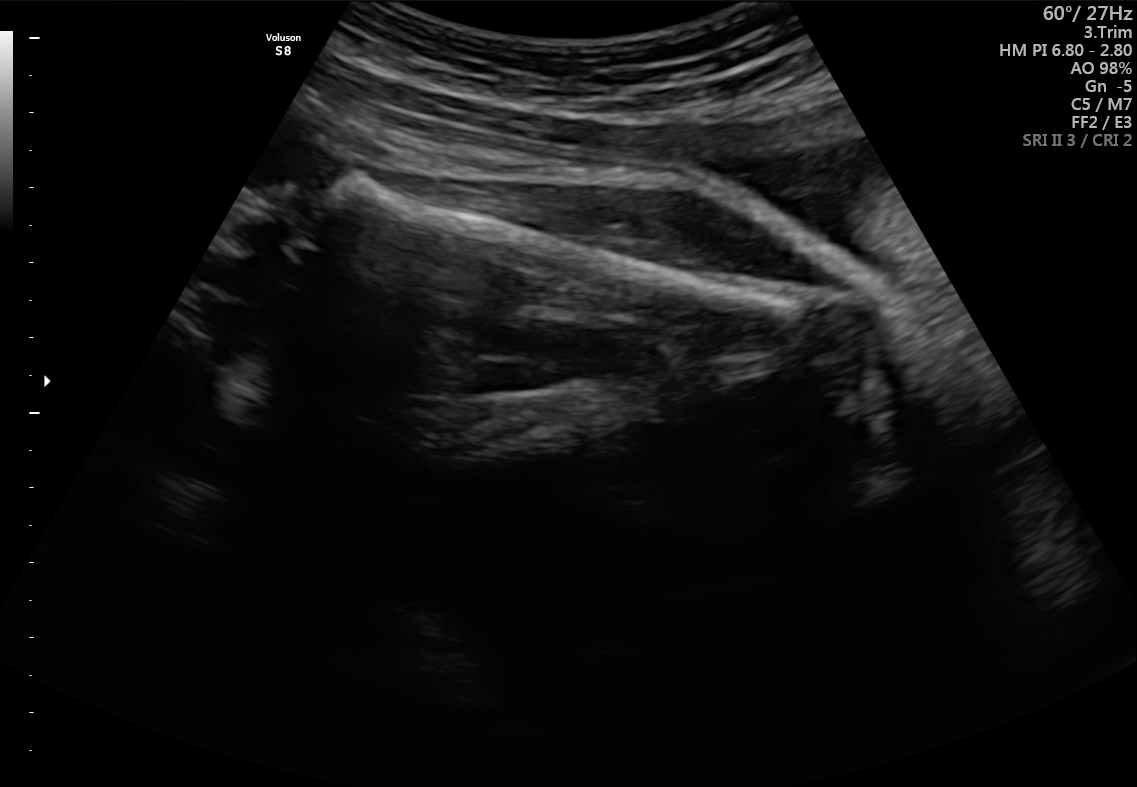
This is a 2D ultrasound frame. Does it show fetal abdomen, fetal brain, fetal femur, fetal thorax, maternal cervix, or other? If it's fetal brain and one of the three standard brain planes (trans-thalamic, trans-cerebellum, trans-ventricular), name which.

Fetal femur